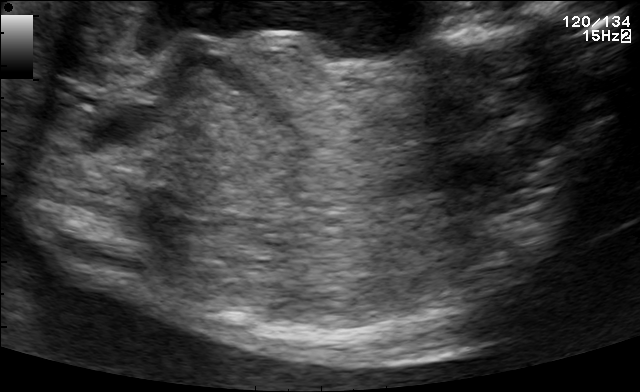
Classify this ultrasound image as one of these — fetal abdomen, fetal brain, fetal femur, fetal thorax, maternal cervix, or other. If it's fetal brain and one of the three standard brain planes (trans-thalamic, trans-cerebellum, trans-ventricular), name which.

Other